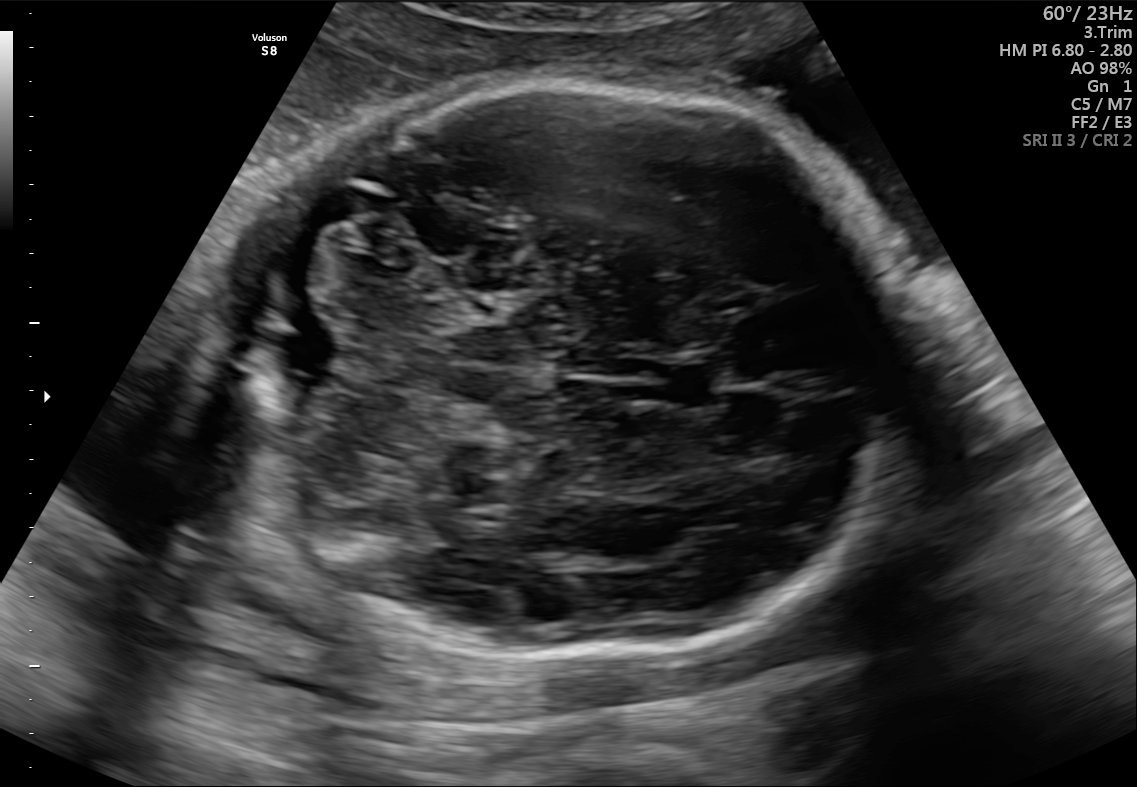
Fetal brain, trans-cerebellum plane. Where is the fetal head?

Head bounding box: [209,81,909,663]